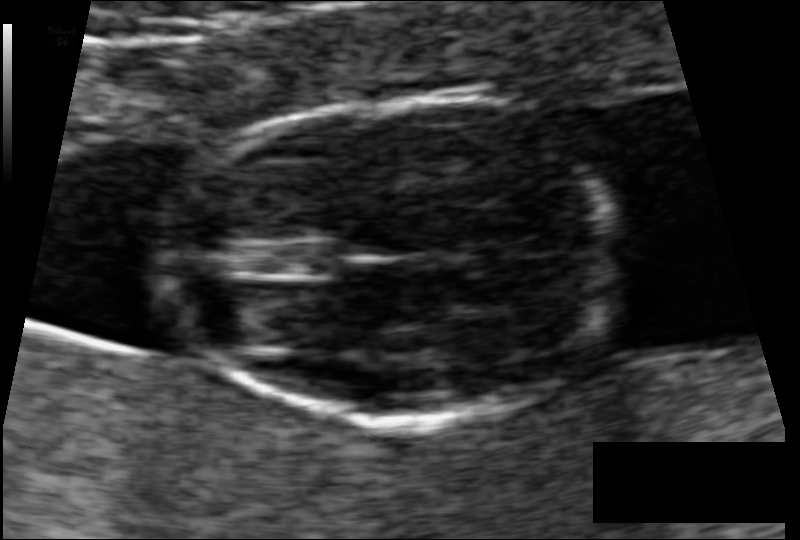
Measure the fetal head circumference shown in this ultrasound image. Image width: 49.5 mm.

Head circumference: 77.4 mm.